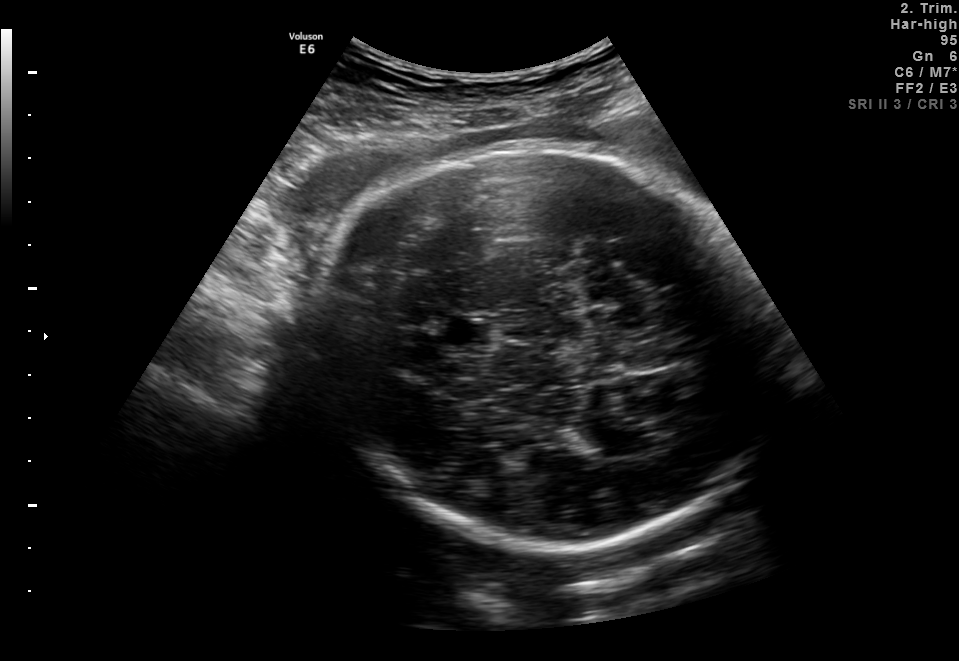
Fetal brain, trans-thalamic plane. Locate the fetal head and, if visible, the cavum septum pellucidum (CSP) and lateral ventricle (LV). Give bounding boxes as [x1,y1,x2,y2].

Head: [313,139,764,556]
CSP: [444,318,492,347]
Lateral ventricle: [563,421,624,454]